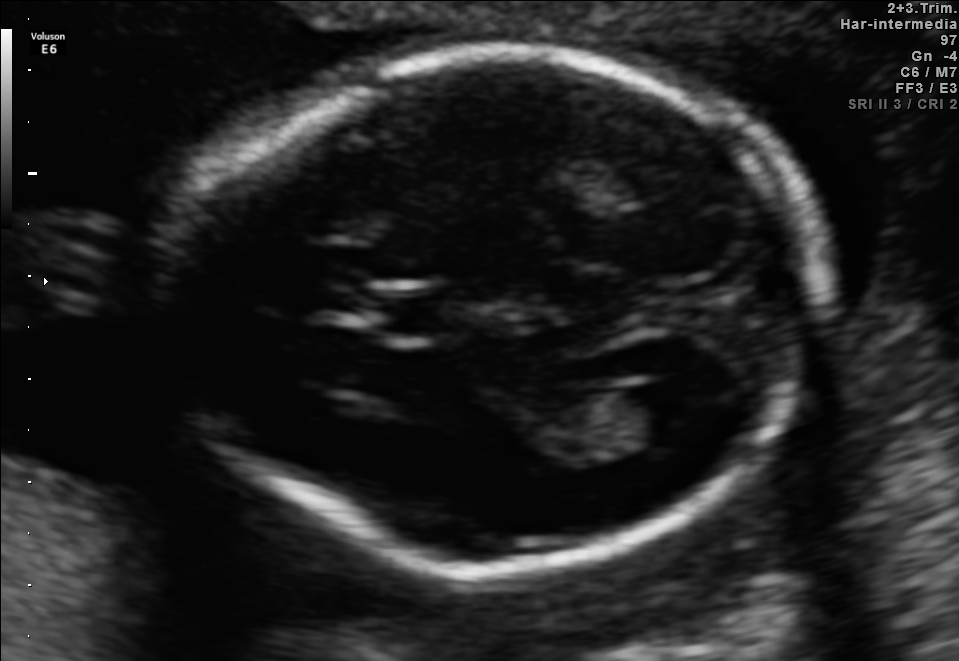
Fetal brain, trans-ventricular plane. Locate the lateral ventricle.

Lateral ventricle: [631,366,722,440]